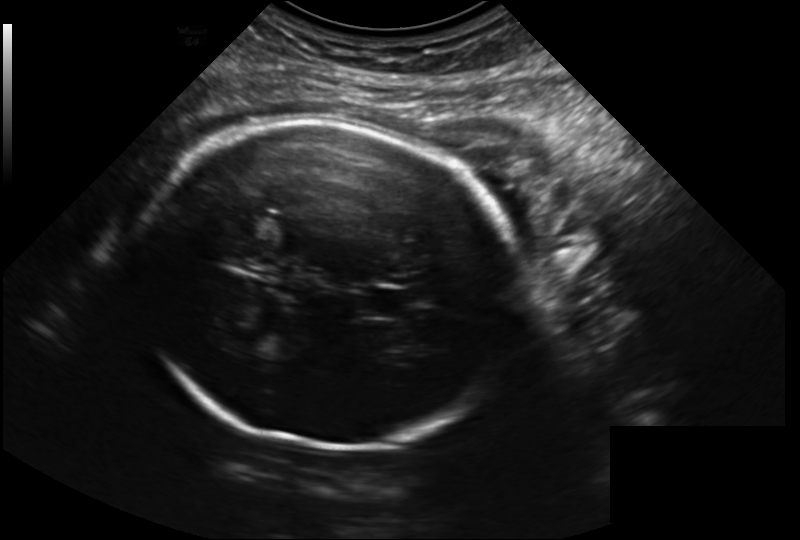
In this fetal head ultrasound, give the bounding box of the fetal head. Image width: 178.0 mm.

[138,123,526,448]